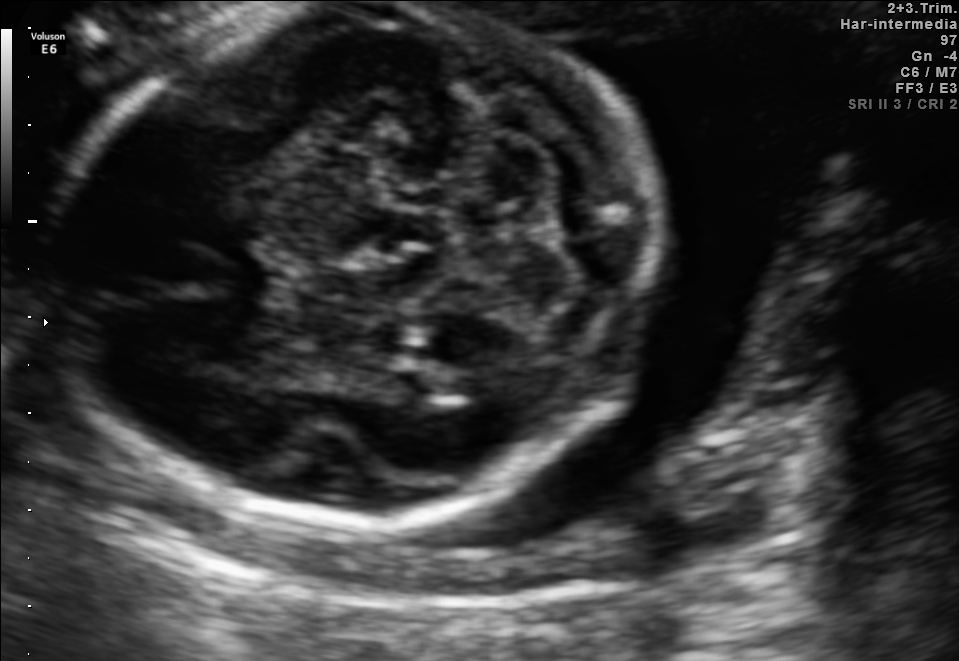
In this fetal brain, trans-cerebellum plane, give the bounding box of the fetal head.

[51,4,656,525]